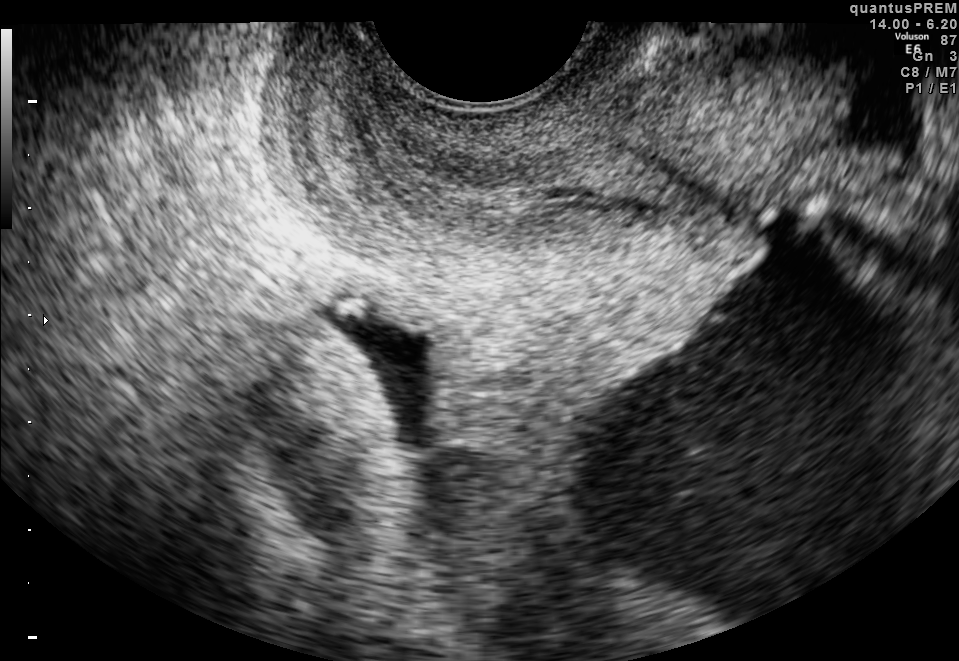
Identify the standard plane in this ultrasound image: fetal abdomen, fetal brain, fetal femur, fetal thorax, maternal cervix, or other. If it's fetal brain and one of the three standard brain planes (trans-thalamic, trans-cerebellum, trans-ventricular), name which.

Maternal cervix